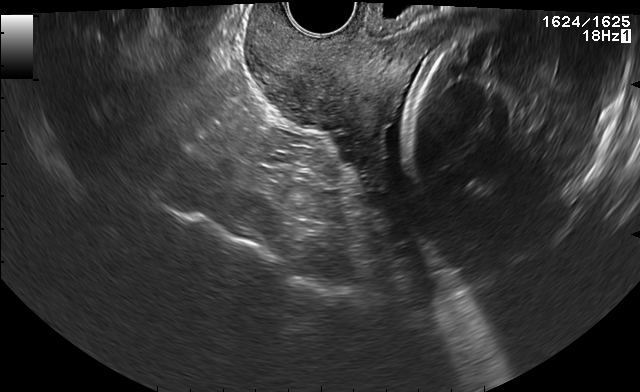
This is a 2D ultrasound frame. Does it show fetal abdomen, fetal brain, fetal femur, fetal thorax, maternal cervix, or other? If it's fetal brain and one of the three standard brain planes (trans-thalamic, trans-cerebellum, trans-ventricular), name which.

Maternal cervix